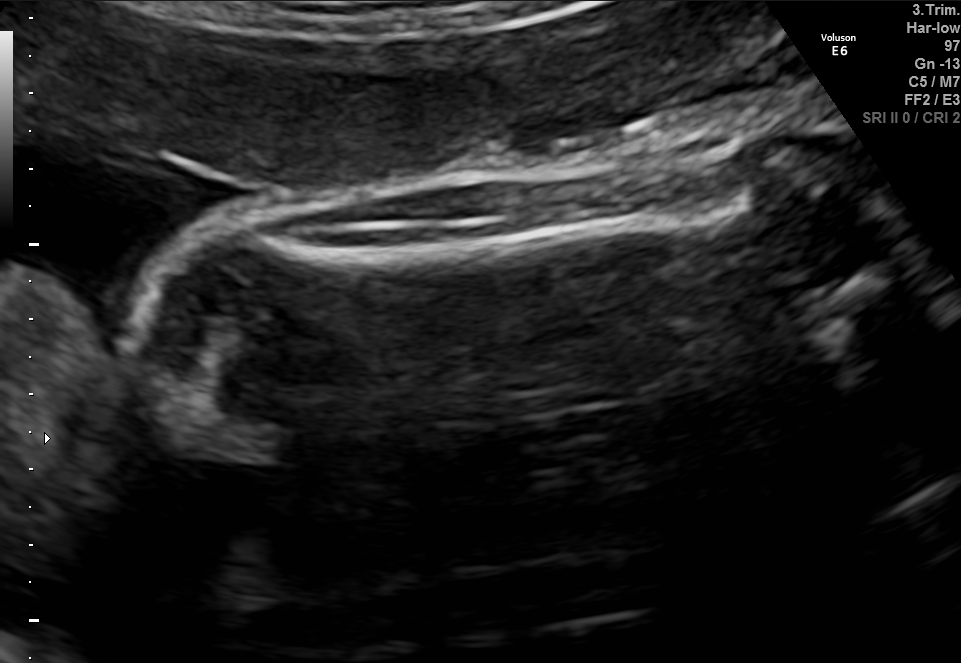
Which standard ultrasound plane is shown: fetal abdomen, fetal brain, fetal femur, fetal thorax, maternal cervix, or other? If it's fetal brain and one of the three standard brain planes (trans-thalamic, trans-cerebellum, trans-ventricular), name which.

Fetal femur